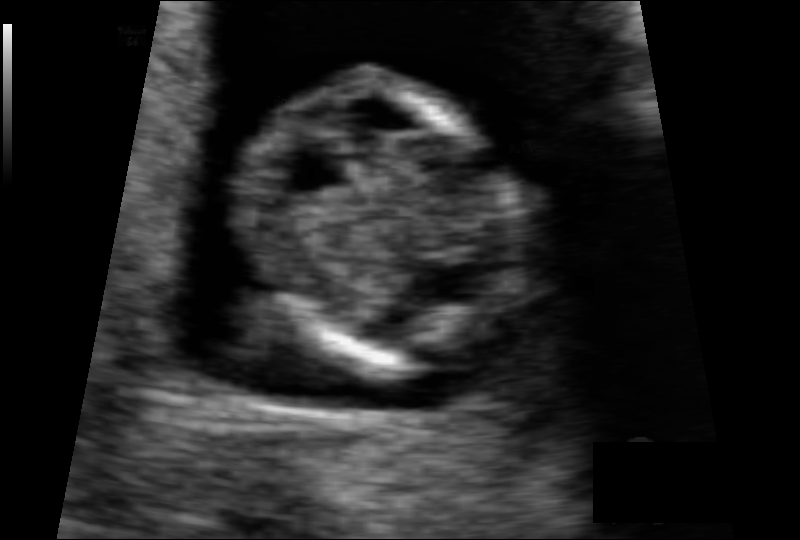
In this fetal head ultrasound, give bounding boxes for the head outline, cavum septum pellucidum (CSP), and lateral ventricle (LV), where visible. Image width: 59.9 mm.

Head: [237,78,533,373]